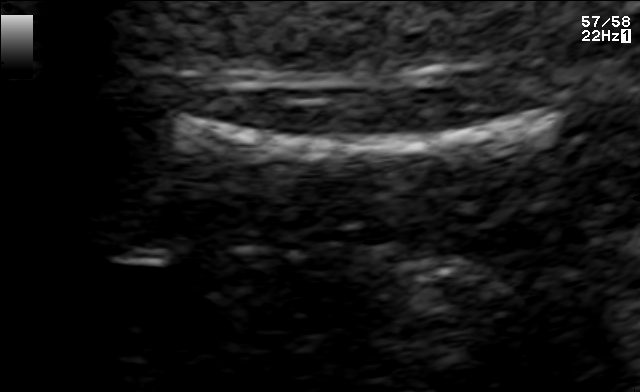
Identify the standard plane in this ultrasound image: fetal abdomen, fetal brain, fetal femur, fetal thorax, maternal cervix, or other. If it's fetal brain and one of the three standard brain planes (trans-thalamic, trans-cerebellum, trans-ventricular), name which.

Fetal femur